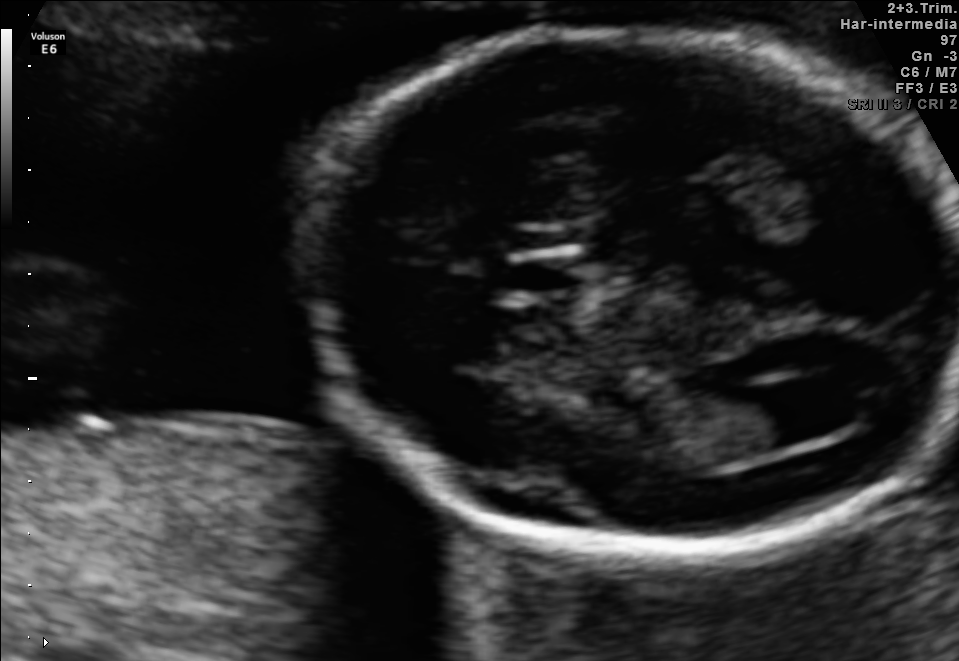
Fetal brain, trans-ventricular plane. Locate the fetal head.

Head: [293,27,958,556]